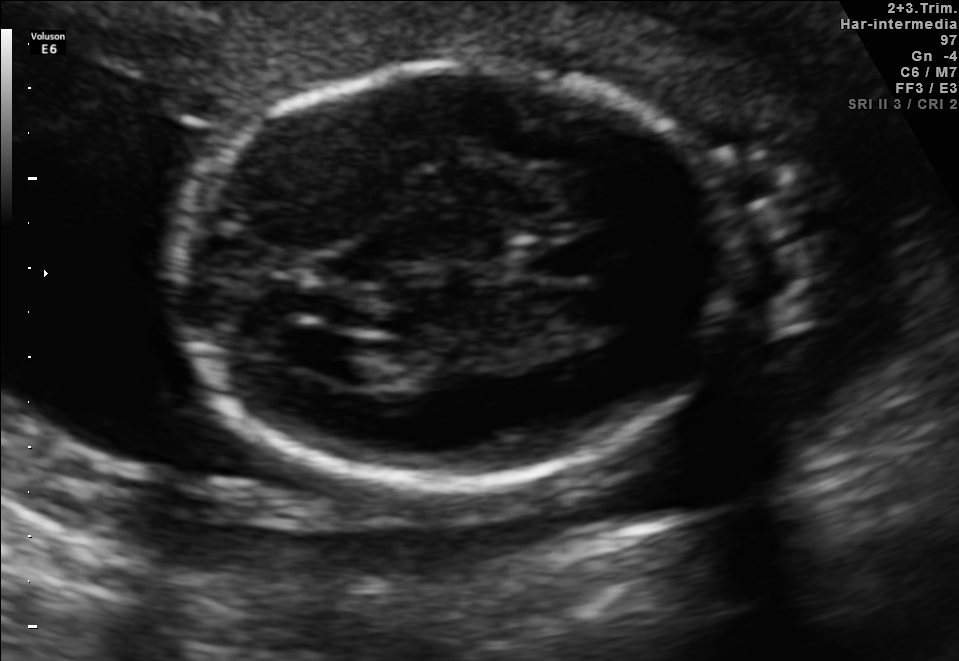
Fetal brain, trans-ventricular plane. Locate the cavum septum pellucidum.

CSP: [510,239,592,278]